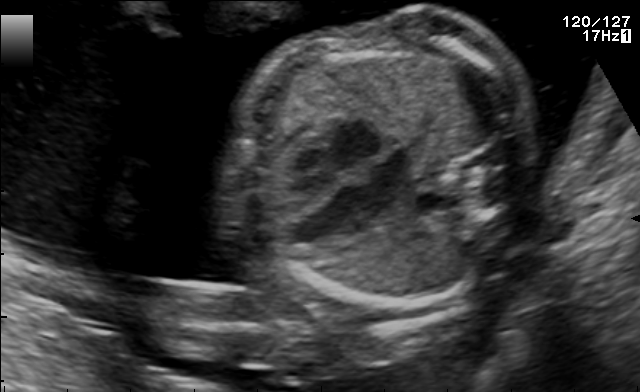
Classify this ultrasound image as one of these — fetal abdomen, fetal brain, fetal femur, fetal thorax, maternal cervix, or other. If it's fetal brain and one of the three standard brain planes (trans-thalamic, trans-cerebellum, trans-ventricular), name which.

Fetal thorax